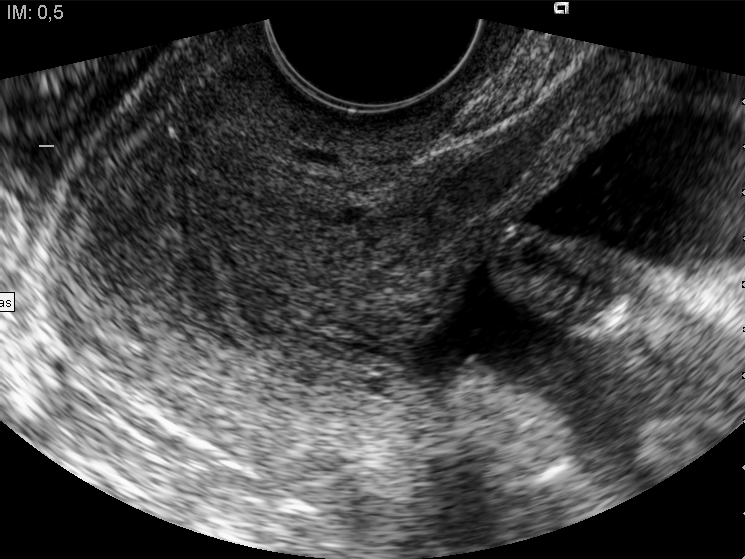
This is a 2D ultrasound frame. Does it show fetal abdomen, fetal brain, fetal femur, fetal thorax, maternal cervix, or other? If it's fetal brain and one of the three standard brain planes (trans-thalamic, trans-cerebellum, trans-ventricular), name which.

Maternal cervix